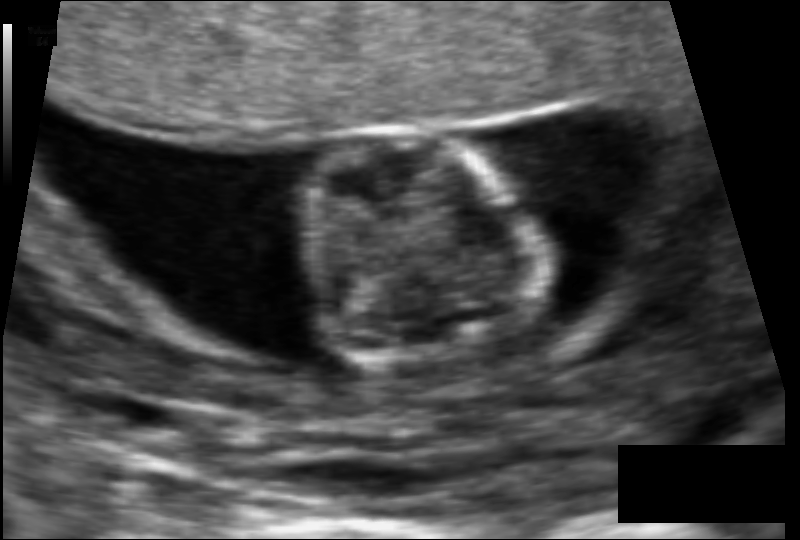
Fetal head ultrasound. Image width: 63.1 mm. Locate the fetal head and, if visible, the cavum septum pellucidum (CSP) and lateral ventricle (LV). Give bounding boxes as [x1,y1,x2,y2].

Head: [296,128,531,373]